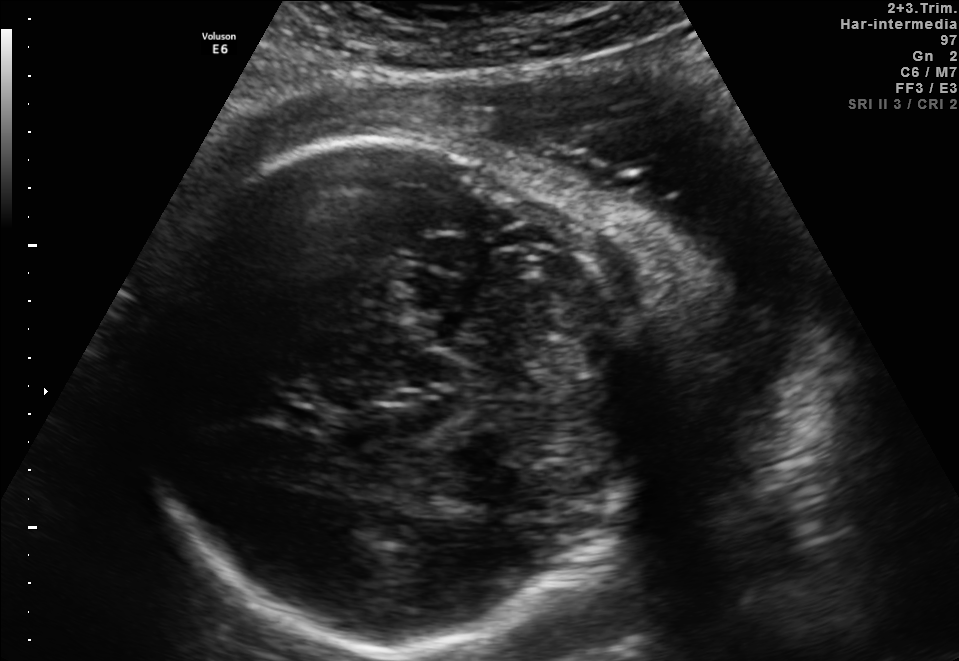
Classify this ultrasound image as one of these — fetal abdomen, fetal brain, fetal femur, fetal thorax, maternal cervix, or other. If it's fetal brain and one of the three standard brain planes (trans-thalamic, trans-cerebellum, trans-ventricular), name which.

Fetal brain (trans-thalamic plane)